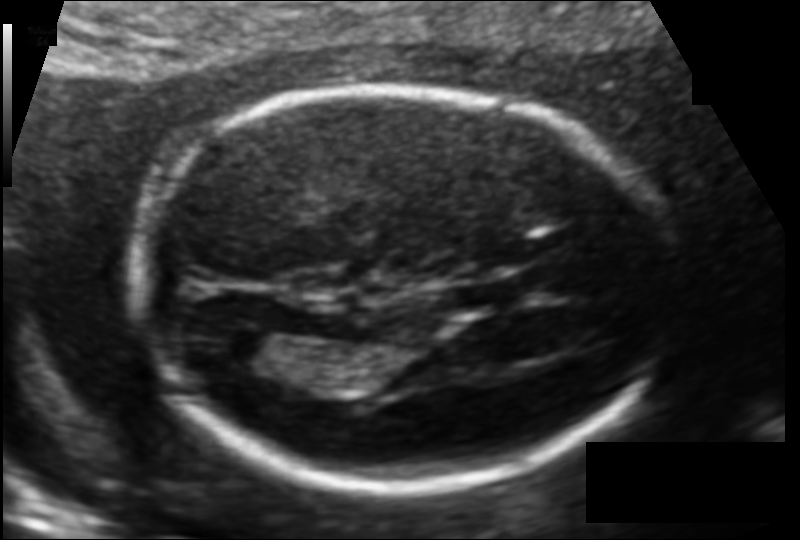
In this fetal head ultrasound, give the bounding box of the lateral ventricle. Image width: 87.0 mm.

[214,326,289,374]